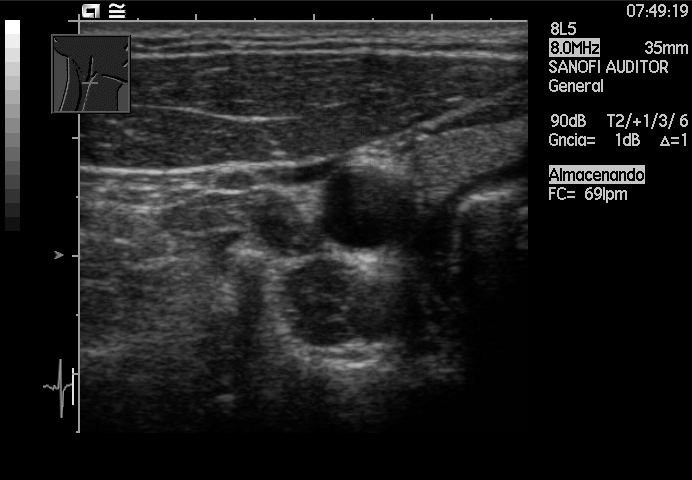
This is a 2D ultrasound frame. Does it show fetal abdomen, fetal brain, fetal femur, fetal thorax, maternal cervix, or other? If it's fetal brain and one of the three standard brain planes (trans-thalamic, trans-cerebellum, trans-ventricular), name which.

Other